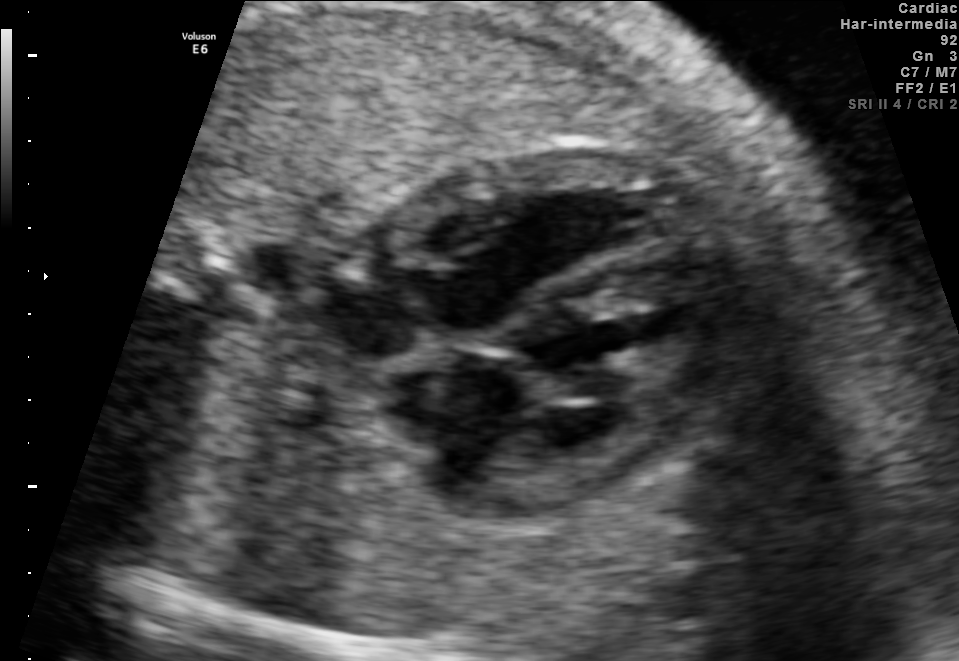
Identify the standard plane in this ultrasound image: fetal abdomen, fetal brain, fetal femur, fetal thorax, maternal cervix, or other. If it's fetal brain and one of the three standard brain planes (trans-thalamic, trans-cerebellum, trans-ventricular), name which.

Fetal thorax